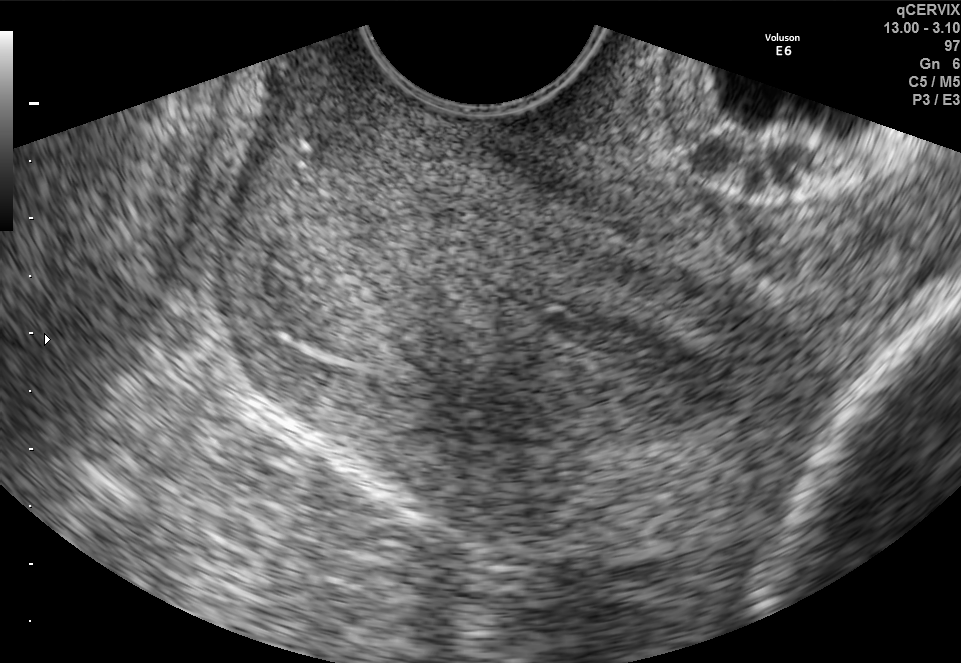
Identify the standard plane in this ultrasound image: fetal abdomen, fetal brain, fetal femur, fetal thorax, maternal cervix, or other. If it's fetal brain and one of the three standard brain planes (trans-thalamic, trans-cerebellum, trans-ventricular), name which.

Maternal cervix